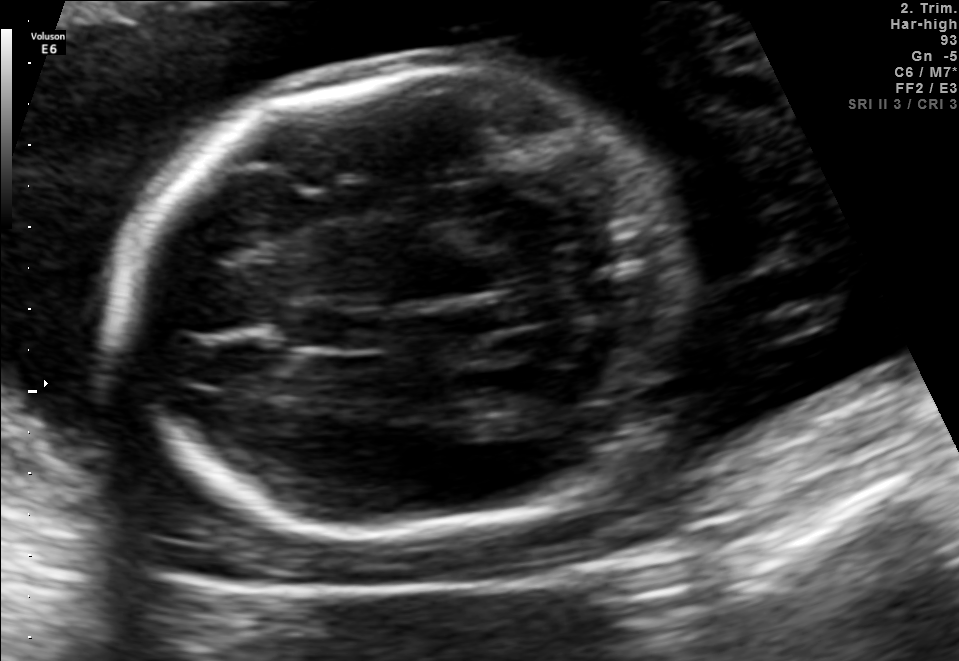
In this fetal brain, trans-cerebellum plane, give the bounding box of the fetal head.

[122,66,673,545]